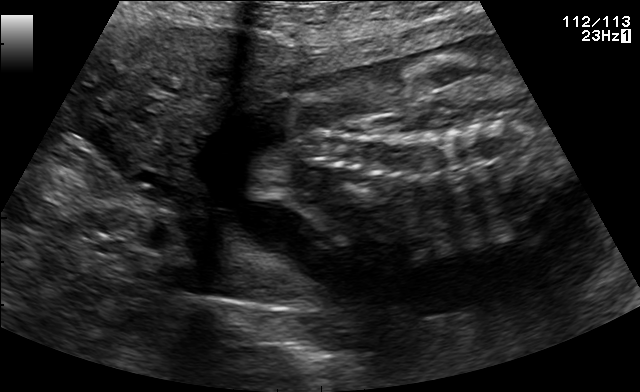
Which standard ultrasound plane is shown: fetal abdomen, fetal brain, fetal femur, fetal thorax, maternal cervix, or other? If it's fetal brain and one of the three standard brain planes (trans-thalamic, trans-cerebellum, trans-ventricular), name which.

Other